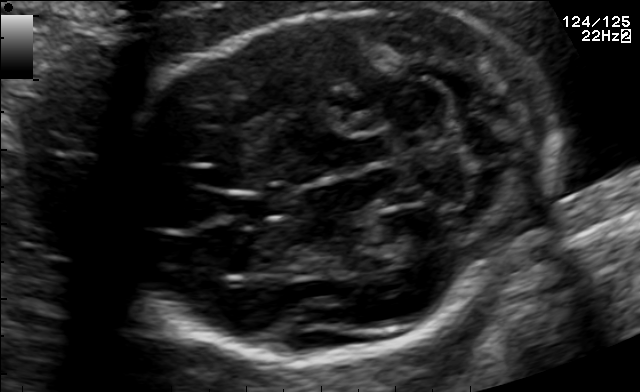
In this fetal brain, trans-cerebellum plane, give the bounding box of the cavum septum pellucidum.

[229,189,284,222]